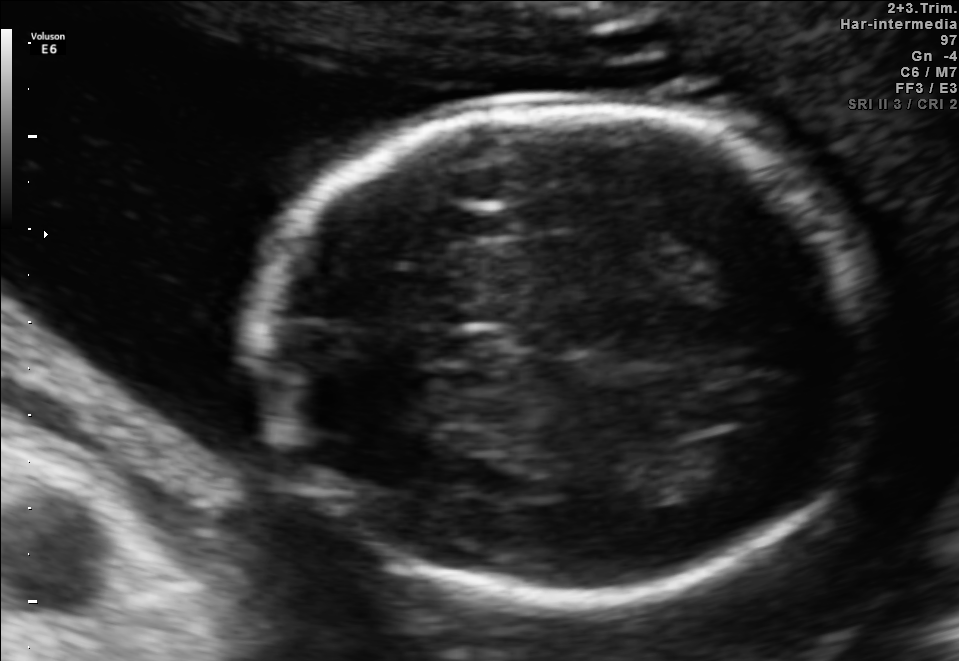
Identify the standard plane in this ultrasound image: fetal abdomen, fetal brain, fetal femur, fetal thorax, maternal cervix, or other. If it's fetal brain and one of the three standard brain planes (trans-thalamic, trans-cerebellum, trans-ventricular), name which.

Fetal brain (trans-ventricular plane)